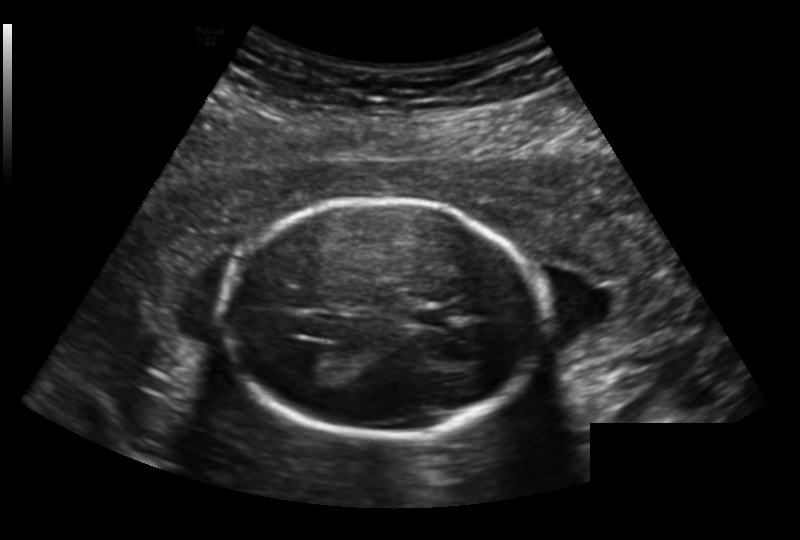
Fetal head ultrasound. Image width: 152.4 mm. Where is the fetal head?

Head bounding box: [226,203,551,435]